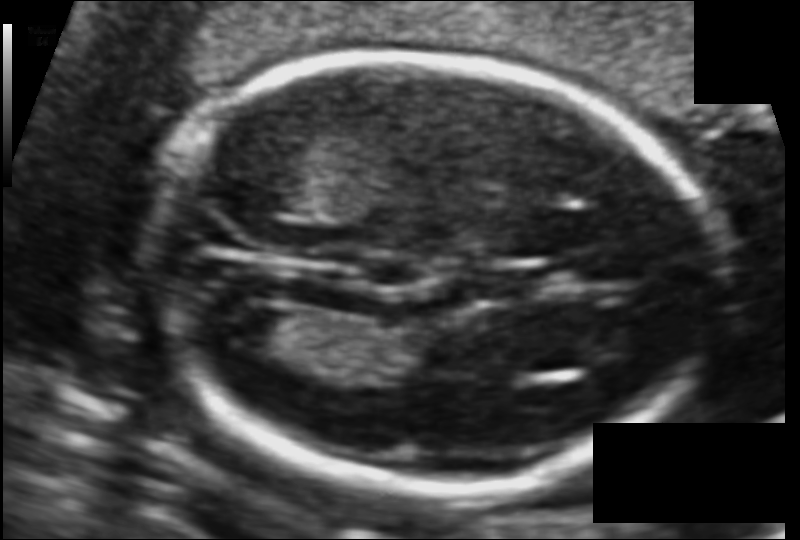
Fetal head ultrasound. Image width: 75.8 mm. Where is the lateral ventricle?

Lateral ventricle bounding box: [212,298,300,360]